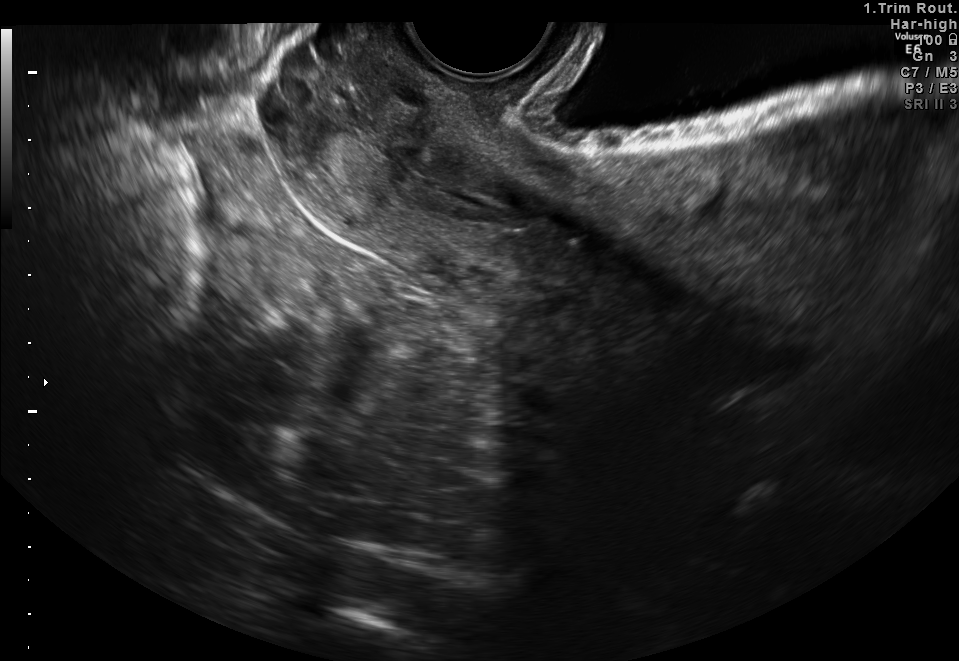
This is a 2D ultrasound frame. Does it show fetal abdomen, fetal brain, fetal femur, fetal thorax, maternal cervix, or other? If it's fetal brain and one of the three standard brain planes (trans-thalamic, trans-cerebellum, trans-ventricular), name which.

Maternal cervix